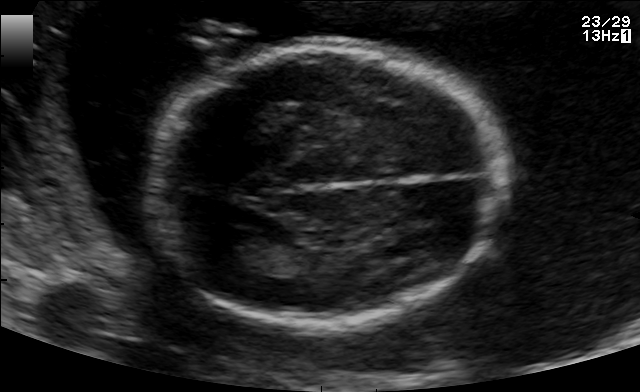
In this fetal brain, trans-thalamic plane, give the bounding box of the fetal head.

[149,44,509,326]